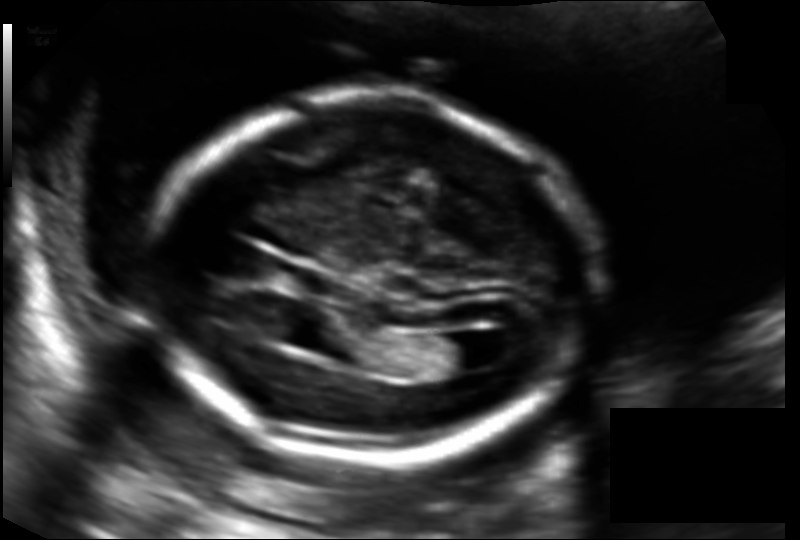
Estimate the fetal head circumference from this 2D ultrasound. Image width: 104.2 mm.

Head circumference: 174.8 mm.